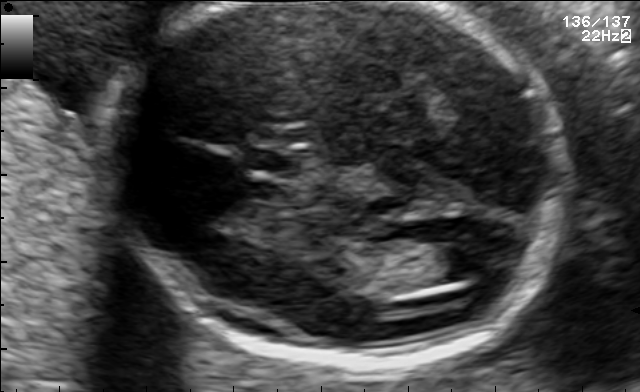
In this fetal brain, trans-ventricular plane, give the bounding box of the fetal head.

[97,2,575,368]